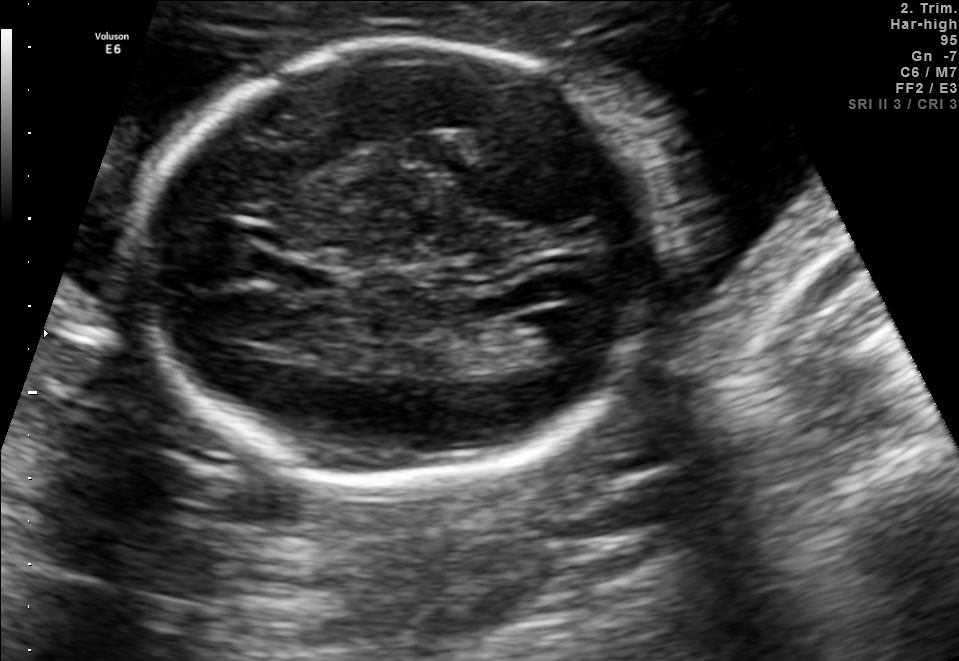
In this fetal brain, trans-ventricular plane, give the bounding box of the cavum septum pellucidum.

[297,270,332,289]